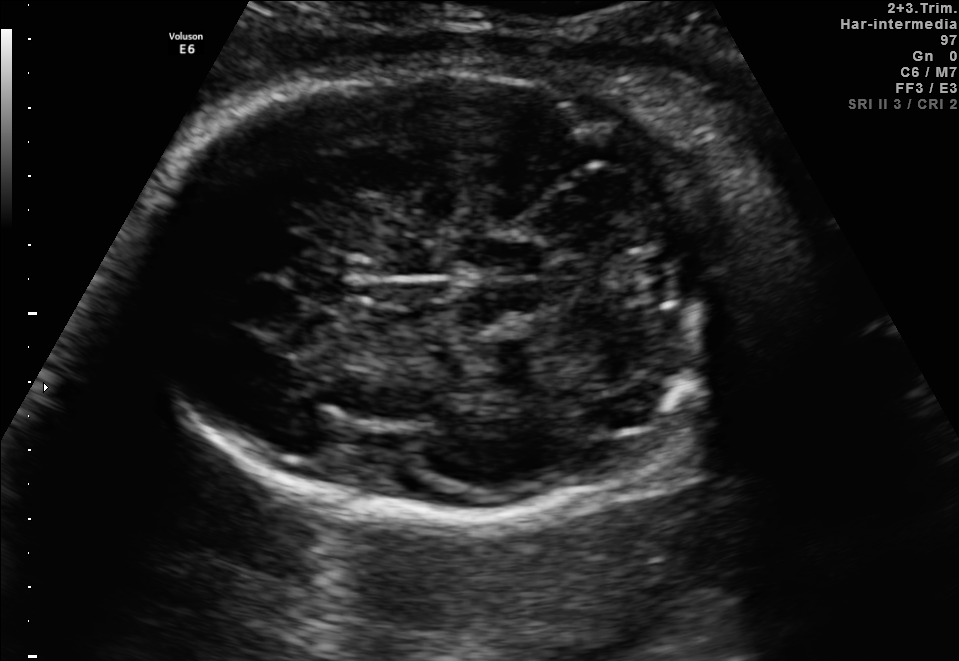
This is a 2D ultrasound frame. Does it show fetal abdomen, fetal brain, fetal femur, fetal thorax, maternal cervix, or other? If it's fetal brain and one of the three standard brain planes (trans-thalamic, trans-cerebellum, trans-ventricular), name which.

Fetal brain (trans-cerebellum plane)